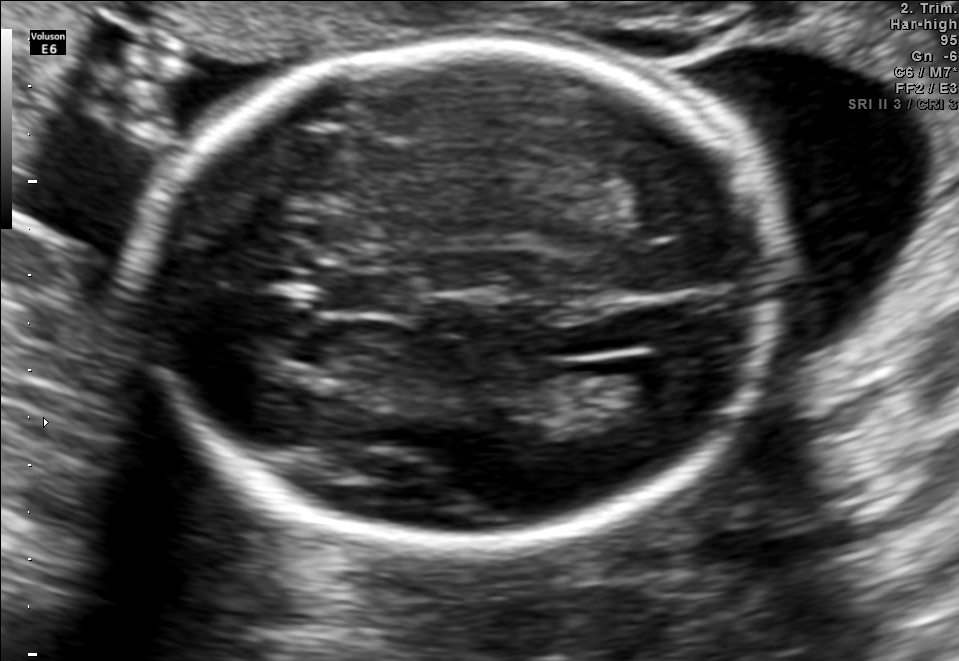
Fetal brain, trans-ventricular plane. Where is the cavum septum pellucidum?

CSP bounding box: [322,269,414,317]